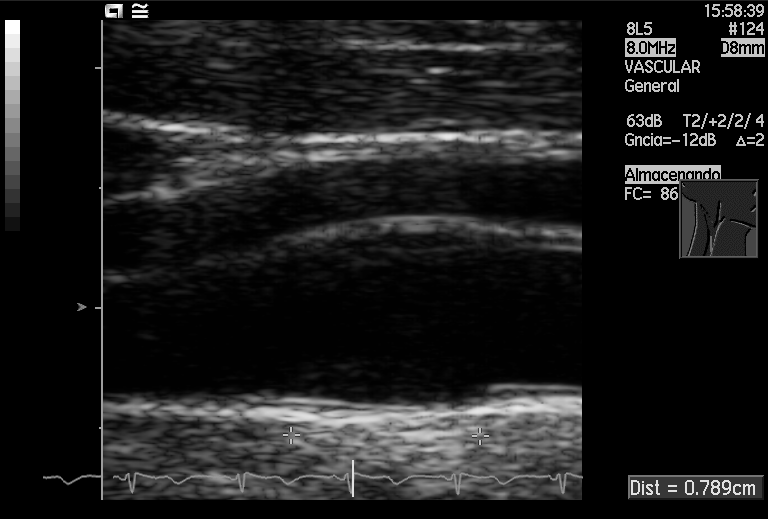
Identify the standard plane in this ultrasound image: fetal abdomen, fetal brain, fetal femur, fetal thorax, maternal cervix, or other. If it's fetal brain and one of the three standard brain planes (trans-thalamic, trans-cerebellum, trans-ventricular), name which.

Other